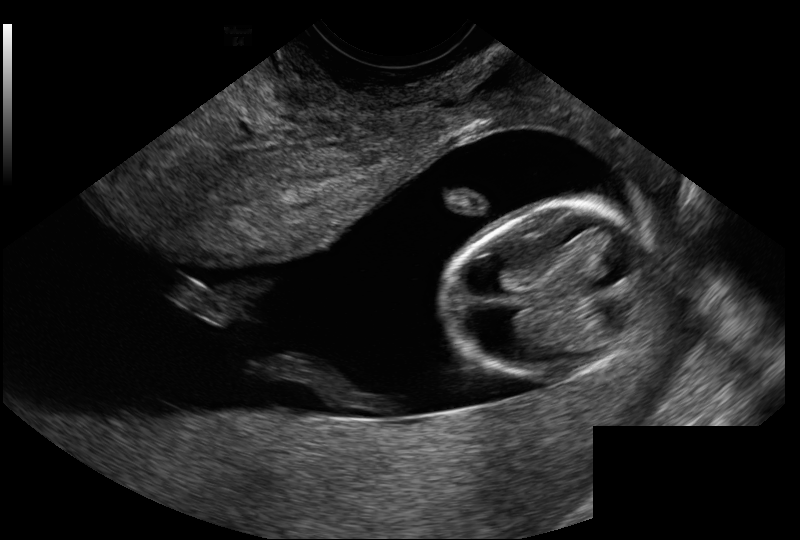
What is the fetal head circumference? Image width is 91.5 mm.

69.8 mm